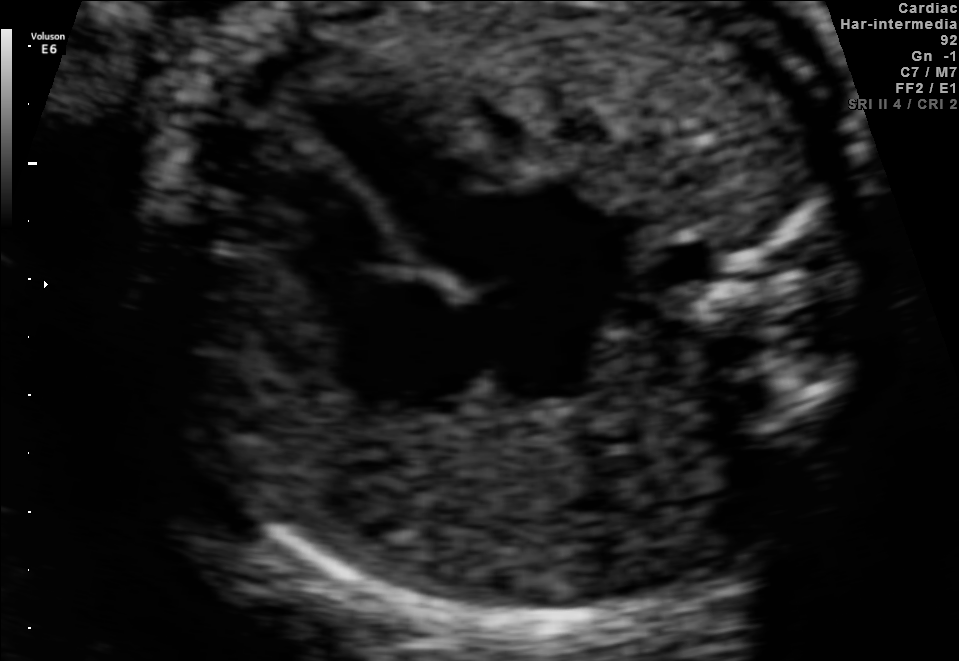
This is a 2D ultrasound frame. Does it show fetal abdomen, fetal brain, fetal femur, fetal thorax, maternal cervix, or other? If it's fetal brain and one of the three standard brain planes (trans-thalamic, trans-cerebellum, trans-ventricular), name which.

Fetal thorax